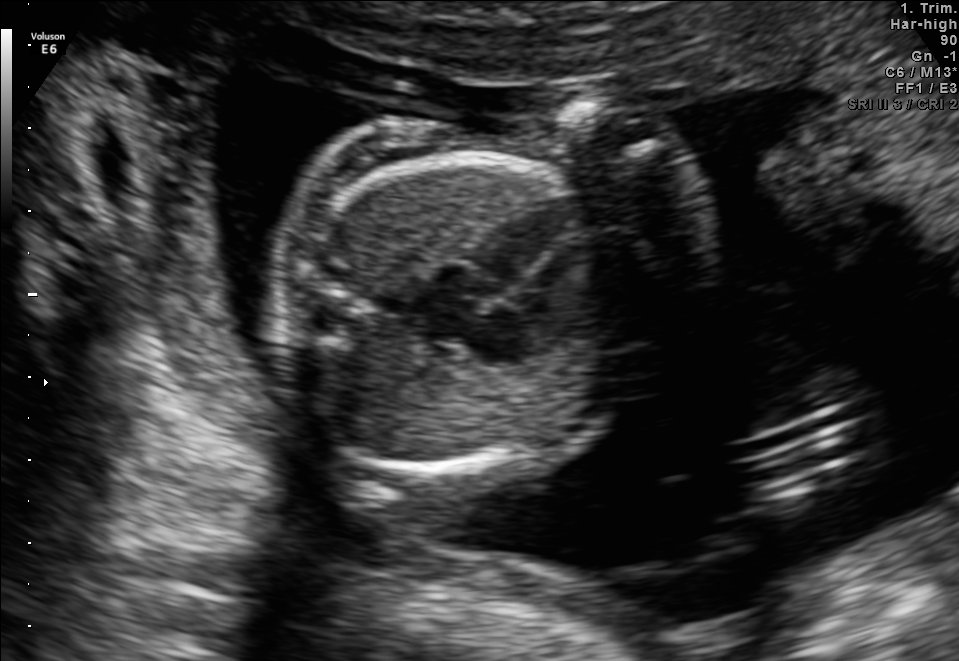
This is a 2D ultrasound frame. Does it show fetal abdomen, fetal brain, fetal femur, fetal thorax, maternal cervix, or other? If it's fetal brain and one of the three standard brain planes (trans-thalamic, trans-cerebellum, trans-ventricular), name which.

Fetal thorax